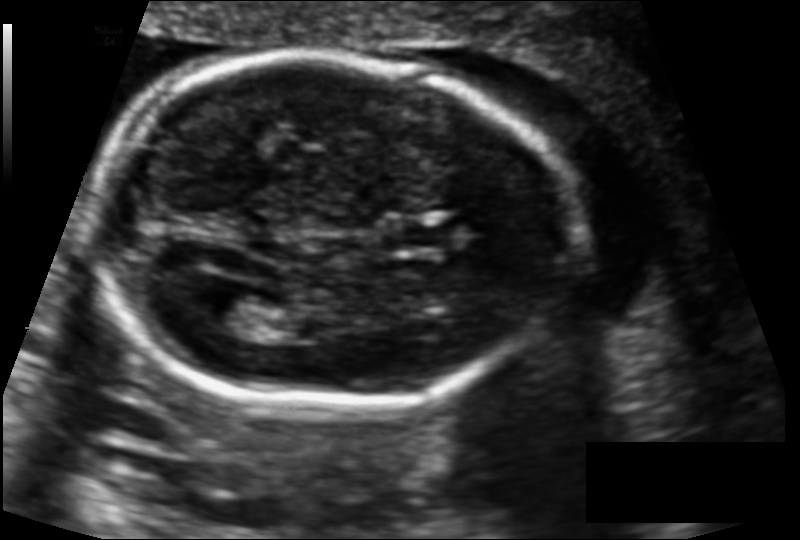
Estimate the fetal head circumference from this 2D ultrasound.

Head circumference: 165.6 mm (image width 97.4 mm).